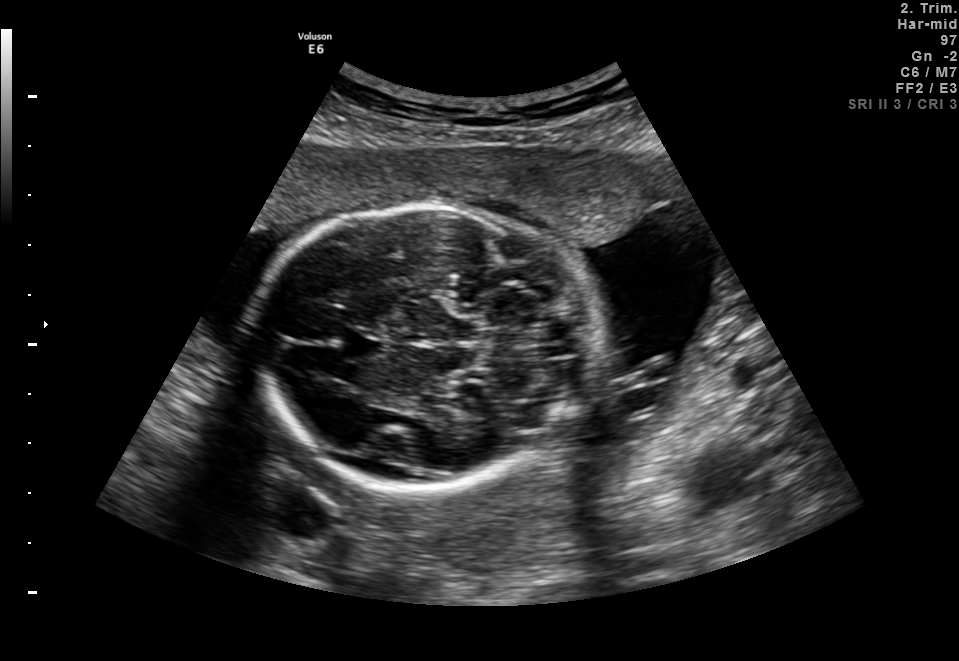
Fetal brain, trans-cerebellum plane. Give [x1,y1,x2,y2] bounding boxes for each visible structure among: fetal head, CSP, LV.

Head: [254,202,595,491]
CSP: [341,327,383,359]